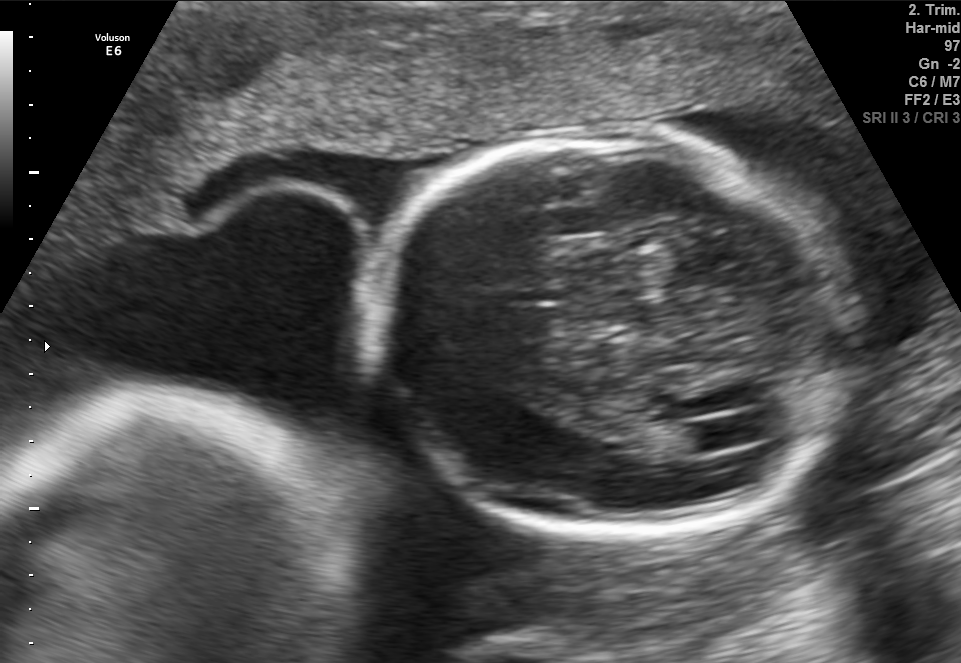
In this fetal brain, trans-ventricular plane, give the bounding box of the fetal head.

[354,124,870,541]